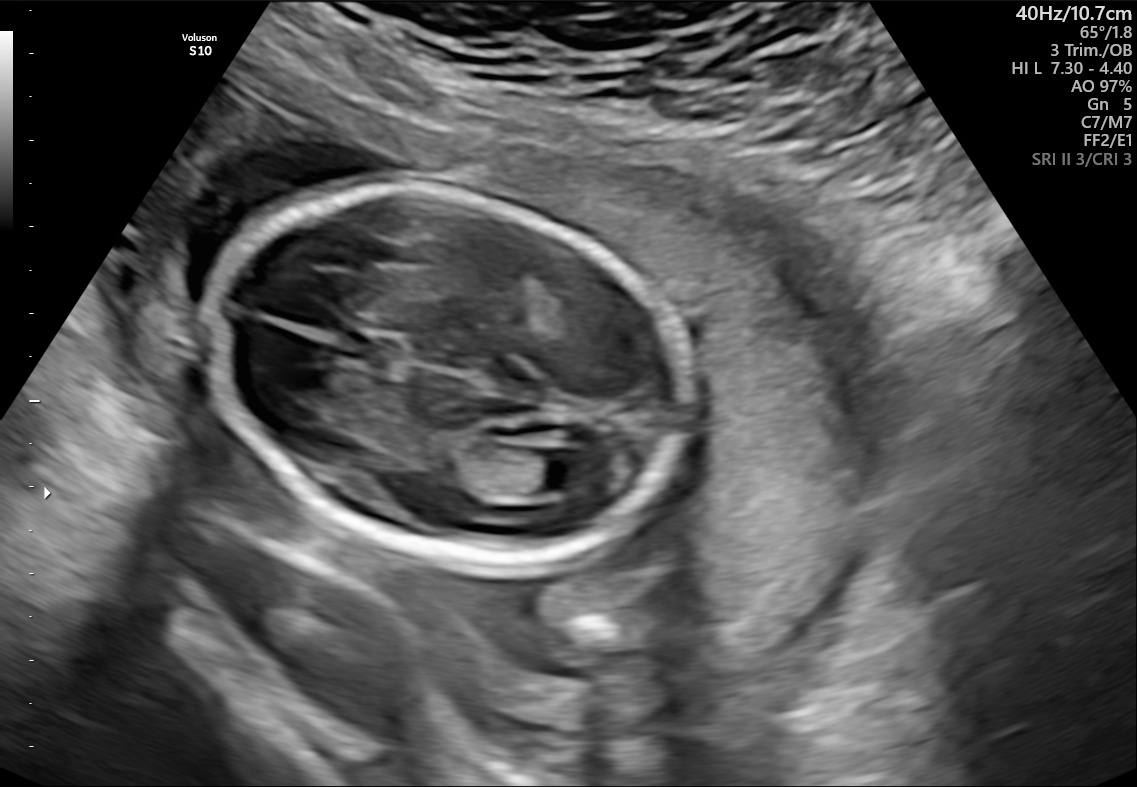
Fetal brain, trans-ventricular plane. Locate the fetal head.

Head: [205,183,692,566]